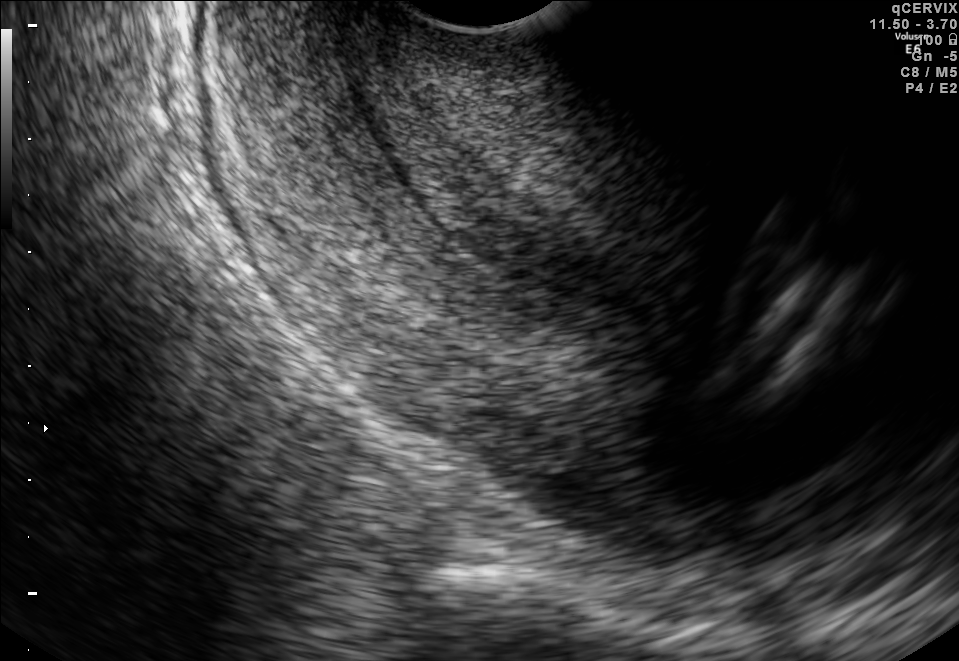
Which standard ultrasound plane is shown: fetal abdomen, fetal brain, fetal femur, fetal thorax, maternal cervix, or other? If it's fetal brain and one of the three standard brain planes (trans-thalamic, trans-cerebellum, trans-ventricular), name which.

Maternal cervix